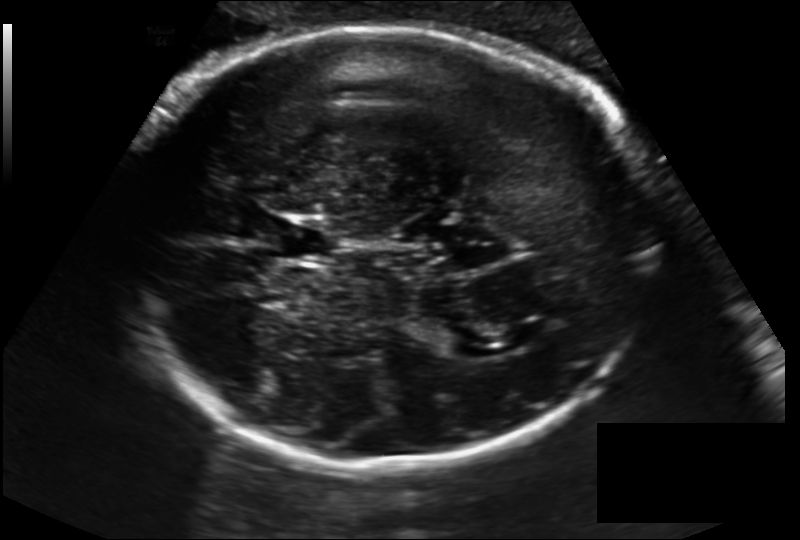
In this fetal head ultrasound, give the bounding box of the fetal head. Image width: 155.1 mm.

[117,27,665,464]